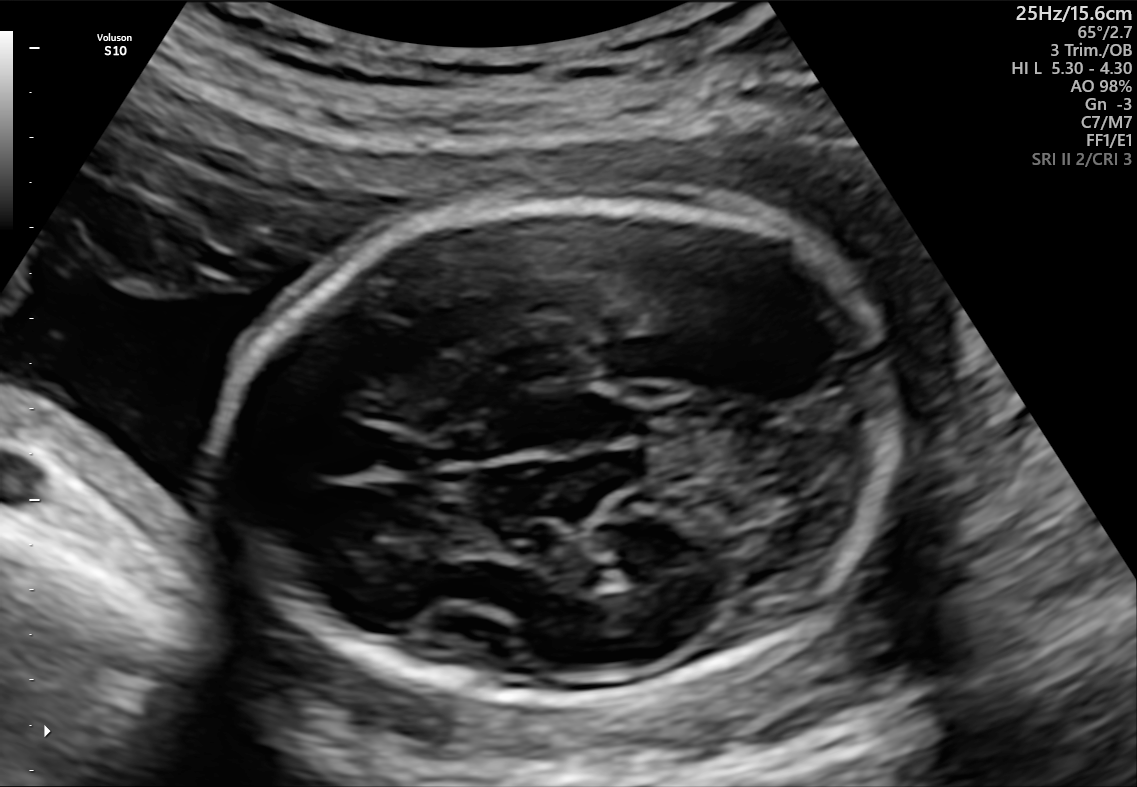
In this fetal brain, trans-thalamic plane, give bounding boxes for the head outline, cavum septum pellucidum (CSP), and lateral ventricle (LV), where visible.

Head: [225,195,898,708]